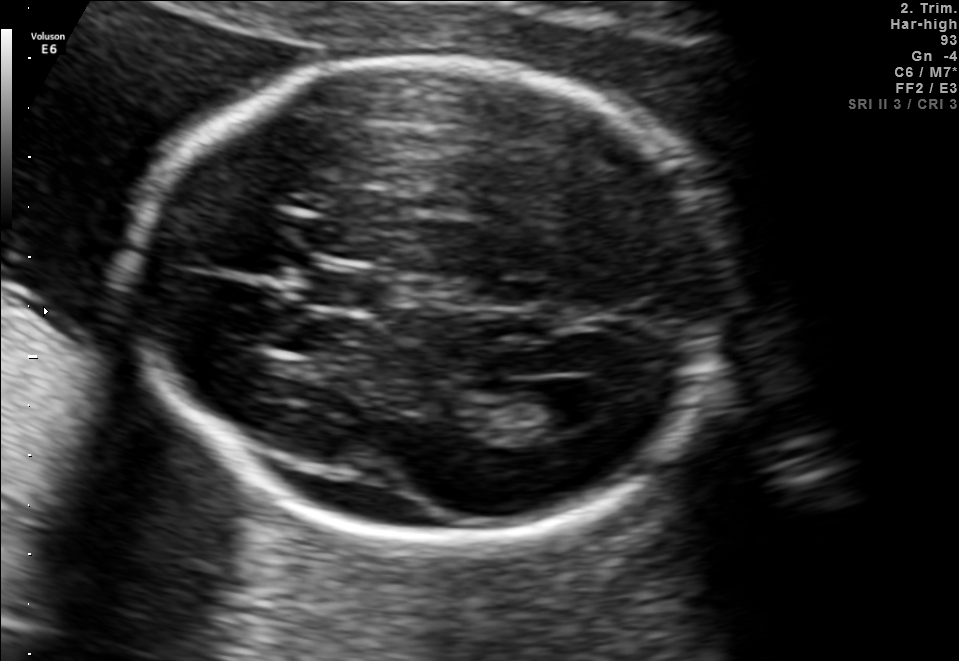
In this fetal brain, trans-ventricular plane, give the bounding box of the cavum septum pellucidum.

[299,267,377,311]